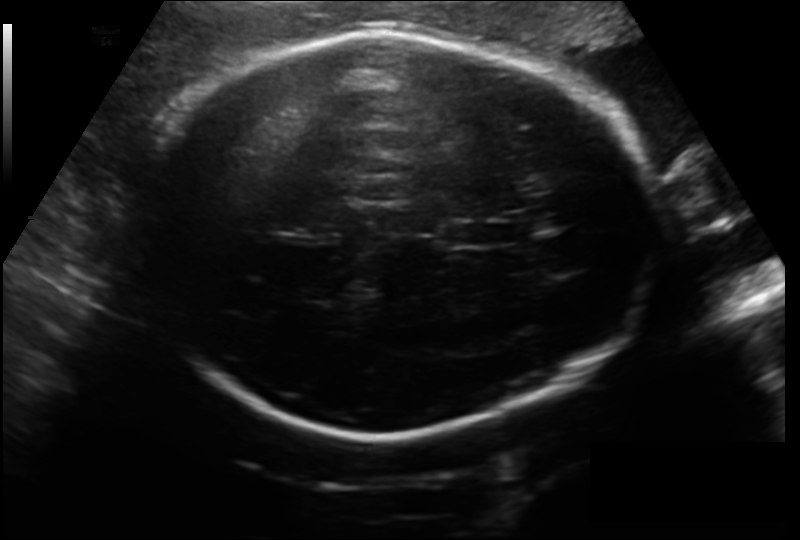
Fetal head ultrasound. Image width: 158.8 mm. Locate the fetal head.

Head: [145,31,655,434]